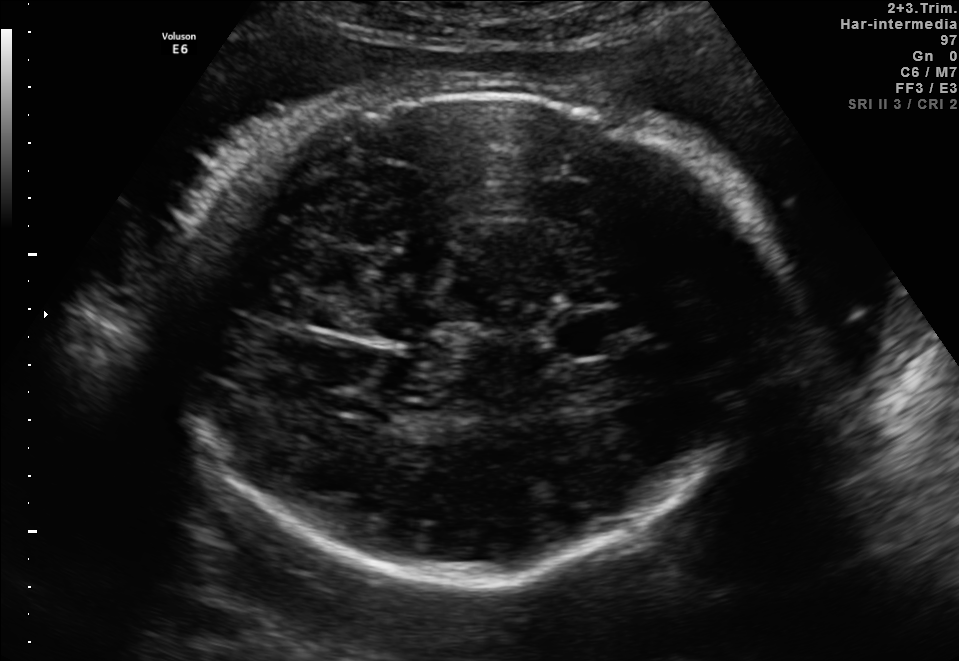
In this fetal brain, trans-thalamic plane, give the bounding box of the lateral ventricle.

[314,385,387,425]